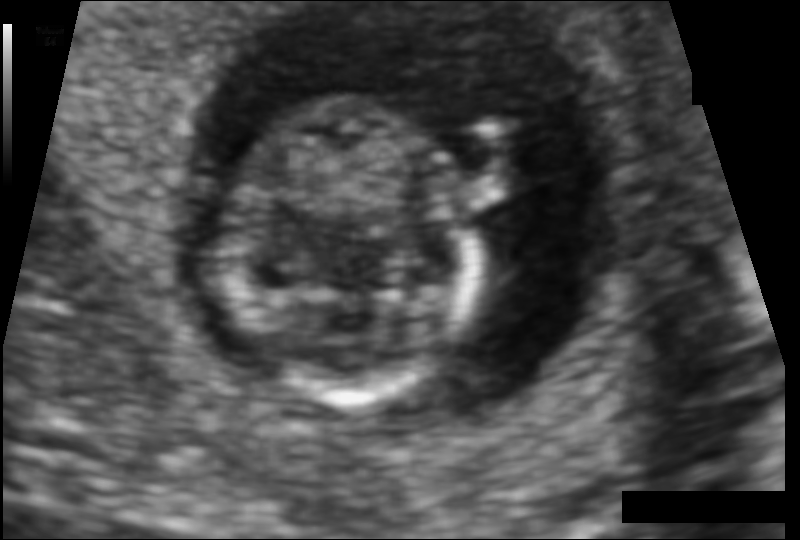
From this fetal ultrasound, estimate the head circumference (image width 63.9 mm).

Head circumference: 71.9 mm.